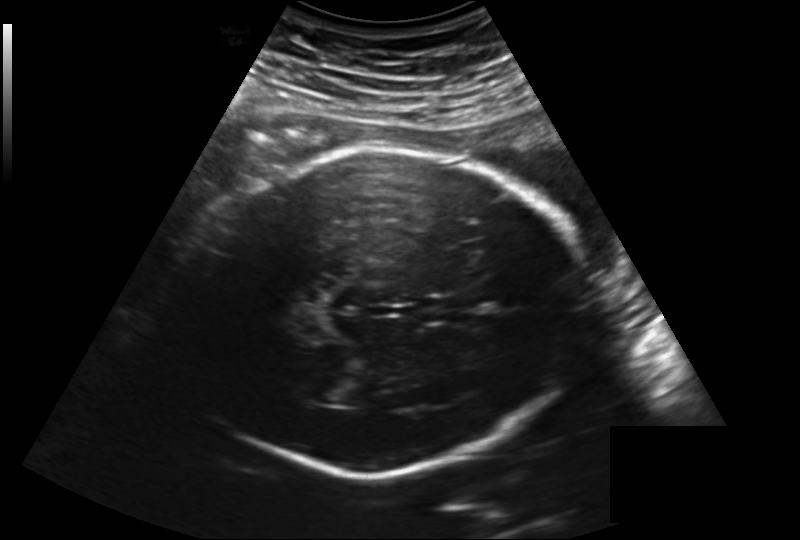
From this fetal ultrasound, estimate the head circumference (image width 175.2 mm).

Head circumference: 260.4 mm.